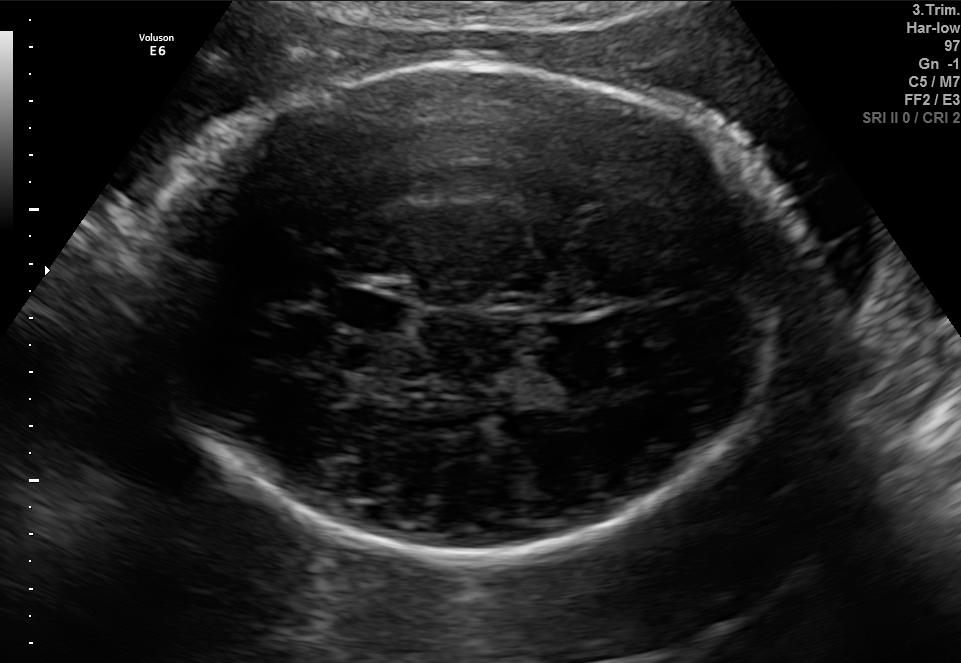
Fetal brain, trans-thalamic plane. Locate the fetal head and, if visible, the cavum septum pellucidum (CSP) and lateral ventricle (LV). Give bounding boxes as [x1,y1,x2,y2].

Head: [145,60,788,559]
CSP: [331,284,405,337]